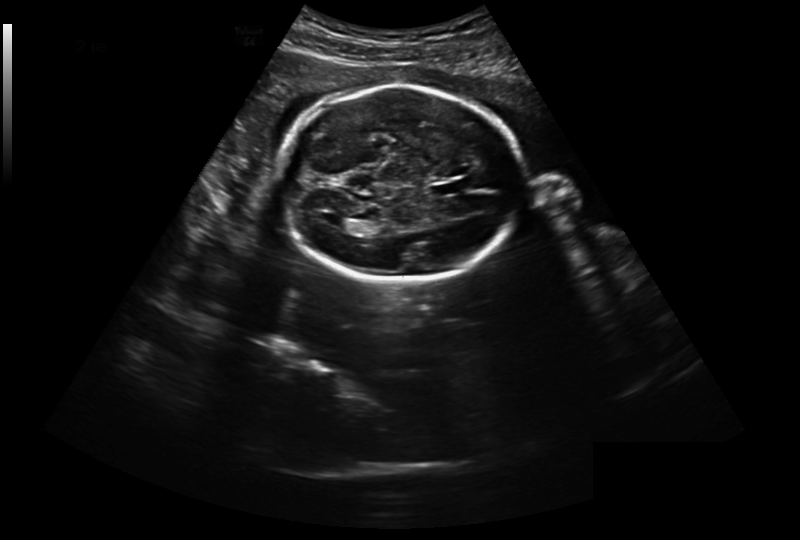
Fetal head ultrasound. Image width: 241.1 mm. Where is the fetal head?

Head bounding box: [279,86,525,281]